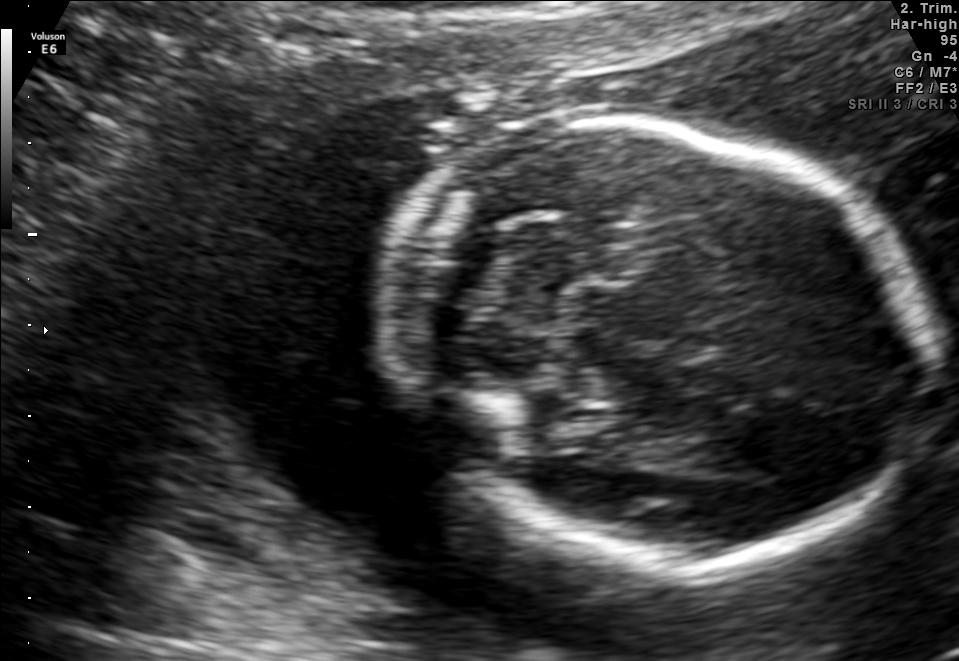
In this fetal brain, trans-cerebellum plane, give the bounding box of the fetal head.

[387,124,928,559]